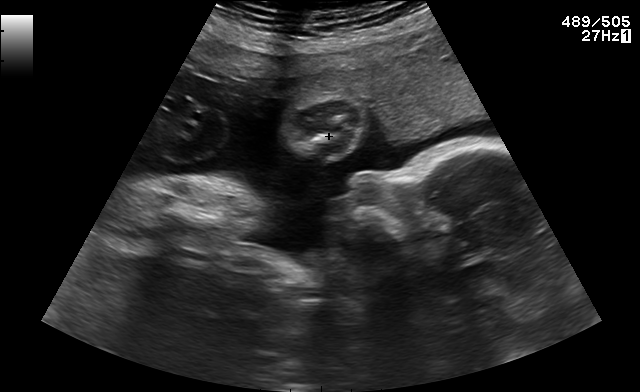
This is a 2D ultrasound frame. Does it show fetal abdomen, fetal brain, fetal femur, fetal thorax, maternal cervix, or other? If it's fetal brain and one of the three standard brain planes (trans-thalamic, trans-cerebellum, trans-ventricular), name which.

Other